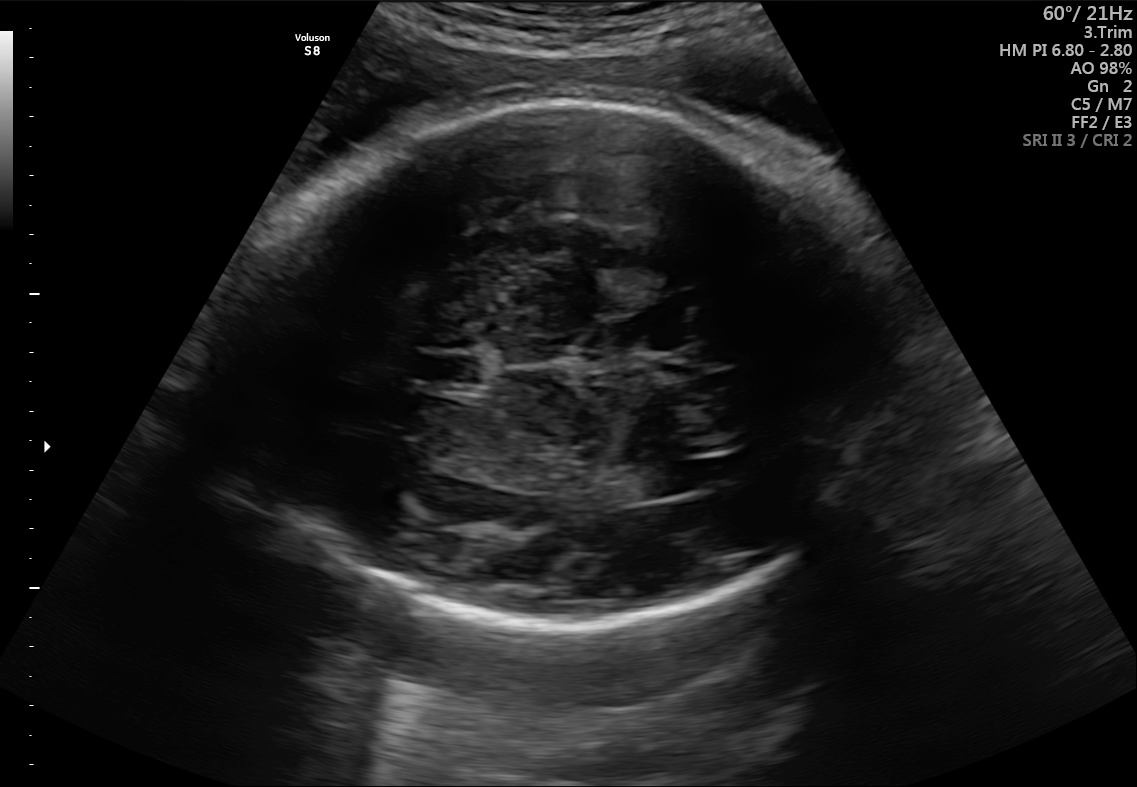
Fetal brain, trans-ventricular plane. Locate the cavum septum pellucidum.

CSP: [423,354,481,384]